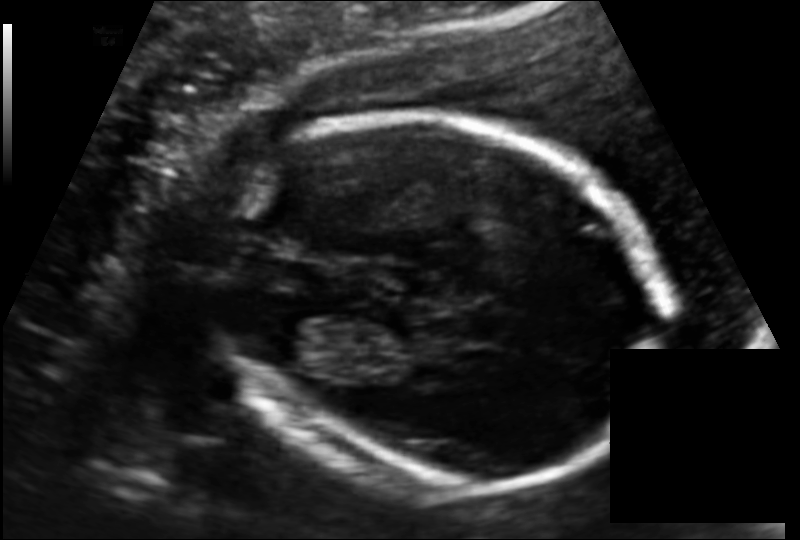
What is the fetal head circumference? Image width is 103.9 mm.

172.3 mm